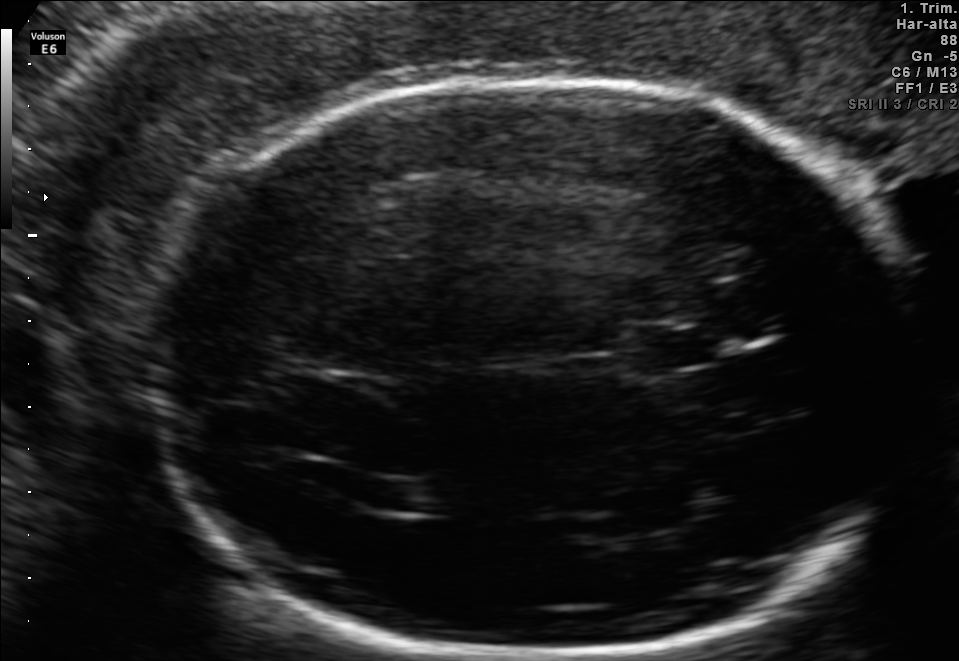
Fetal brain, trans-thalamic plane. Locate the fetal head.

Head: [135,83,912,656]